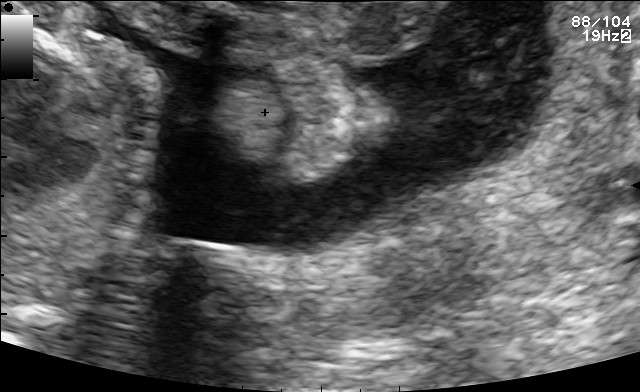
Classify this ultrasound image as one of these — fetal abdomen, fetal brain, fetal femur, fetal thorax, maternal cervix, or other. If it's fetal brain and one of the three standard brain planes (trans-thalamic, trans-cerebellum, trans-ventricular), name which.

Other